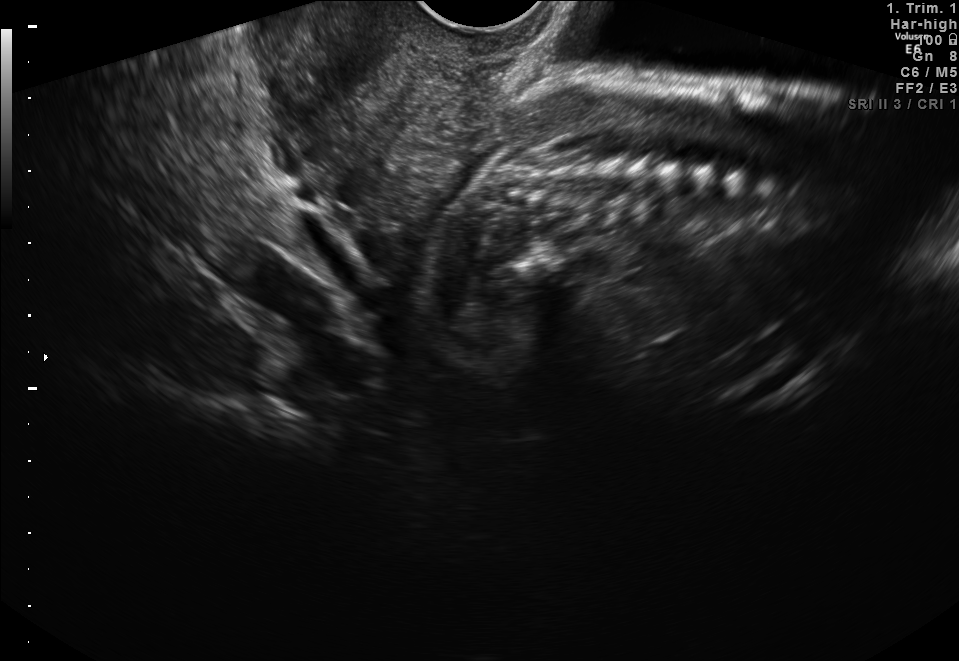
Identify the standard plane in this ultrasound image: fetal abdomen, fetal brain, fetal femur, fetal thorax, maternal cervix, or other. If it's fetal brain and one of the three standard brain planes (trans-thalamic, trans-cerebellum, trans-ventricular), name which.

Maternal cervix